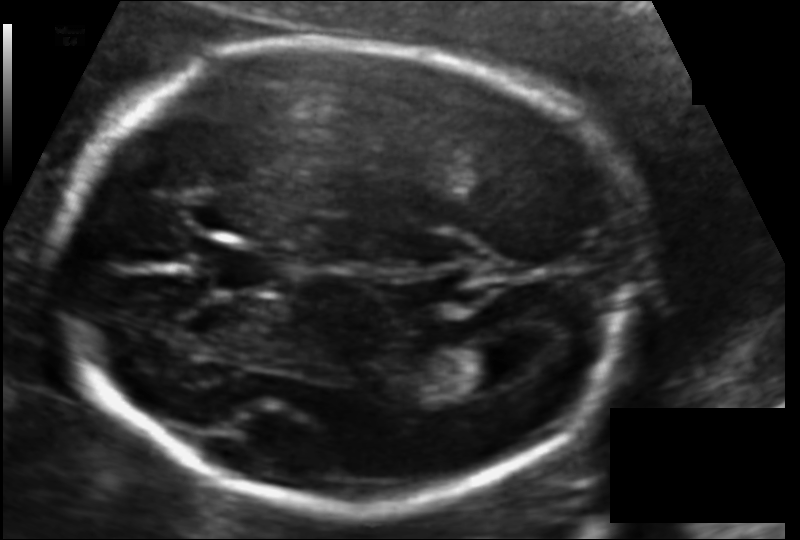
Fetal head ultrasound. Image width: 92.7 mm. Give [x1,y1,x2,y2] bounding boxes for each visible structure among: fetal head, CSP, LV.

Head: [57,42,631,508]
CSP: [205,241,287,296]
Lateral ventricle: [447,335,534,397]